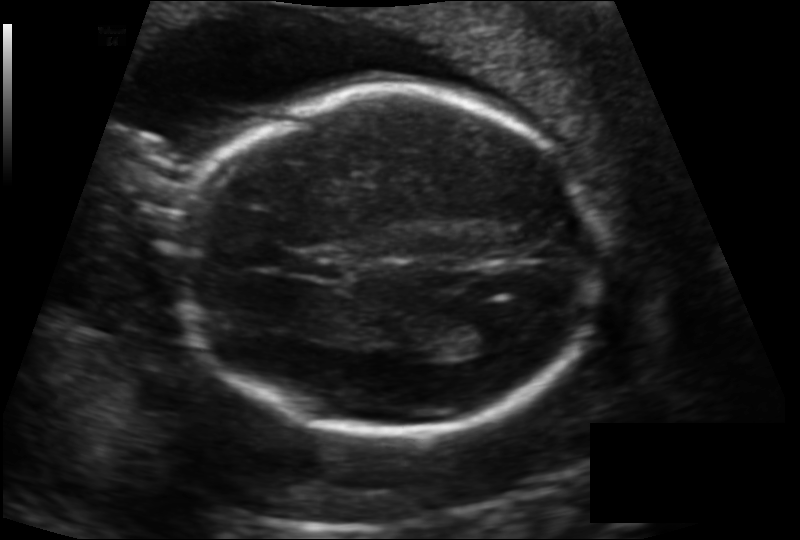
Fetal head ultrasound. Image width: 113.2 mm. Where is the lateral ventricle?

Lateral ventricle bounding box: [446,303,514,358]